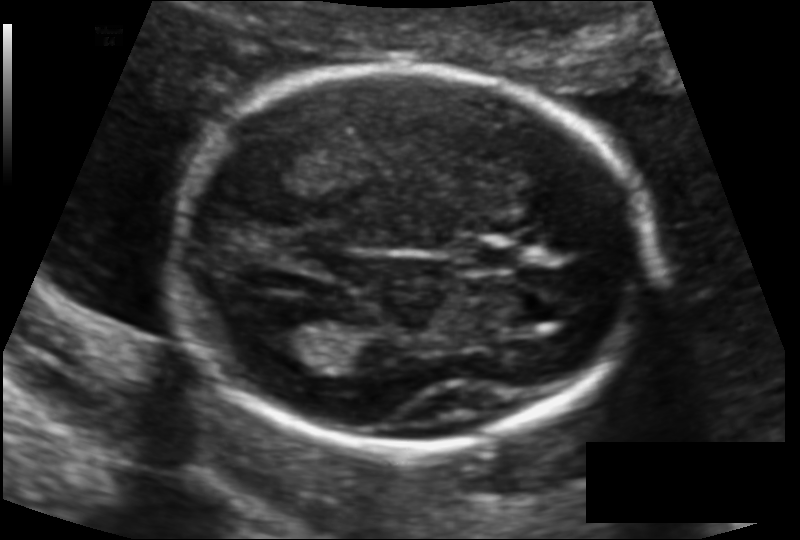
In this fetal head ultrasound, give the bounding box of the cavum septum pellucidum. Image width: 93.3 mm.

[461,240,516,271]